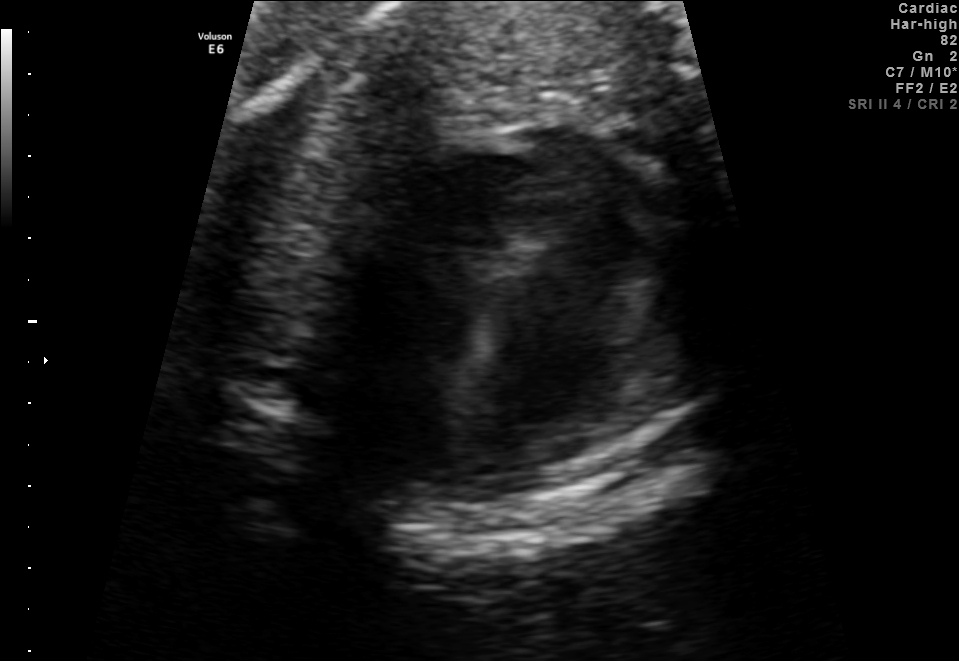
Identify the standard plane in this ultrasound image: fetal abdomen, fetal brain, fetal femur, fetal thorax, maternal cervix, or other. If it's fetal brain and one of the three standard brain planes (trans-thalamic, trans-cerebellum, trans-ventricular), name which.

Fetal thorax